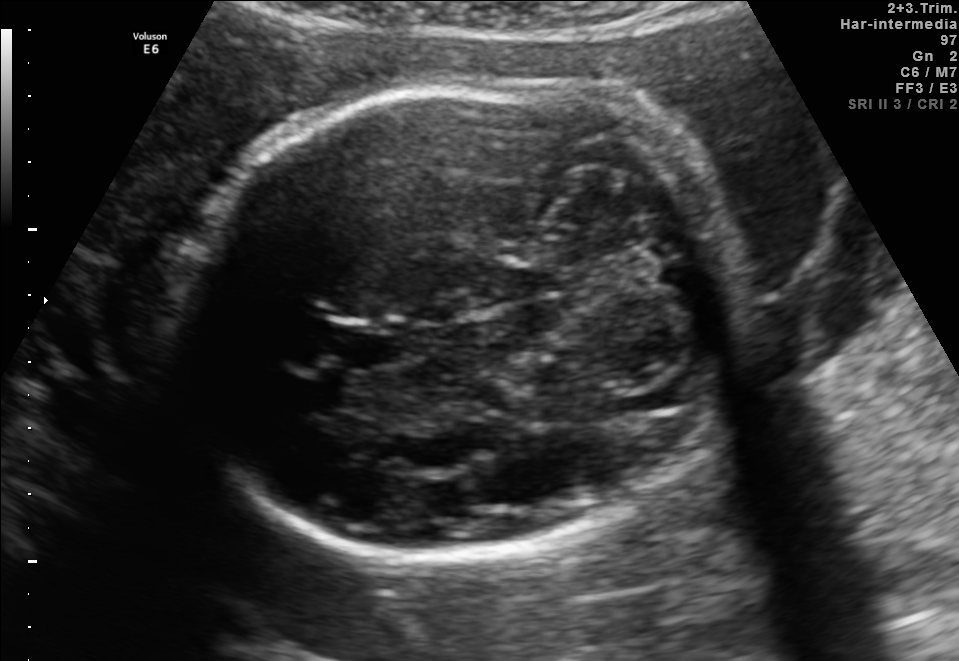
Fetal brain, trans-cerebellum plane. Locate the cavum septum pellucidum.

CSP: [317,318,397,371]